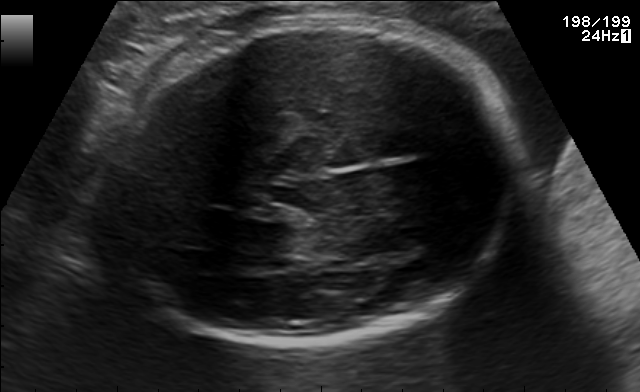
Fetal brain, trans-thalamic plane. Locate the fetal head and, if visible, the cavum septum pellucidum (CSP) and lateral ventricle (LV). Give bounding boxes as [x1,y1,x2,y2].

Head: [106,17,517,346]